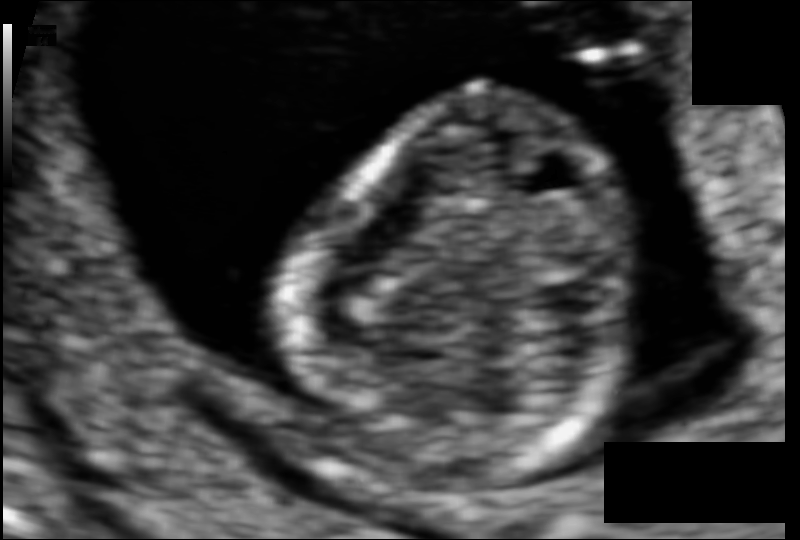
Fetal head ultrasound. Image width: 48.3 mm. Where is the fetal head?

Head bounding box: [301,97,646,482]